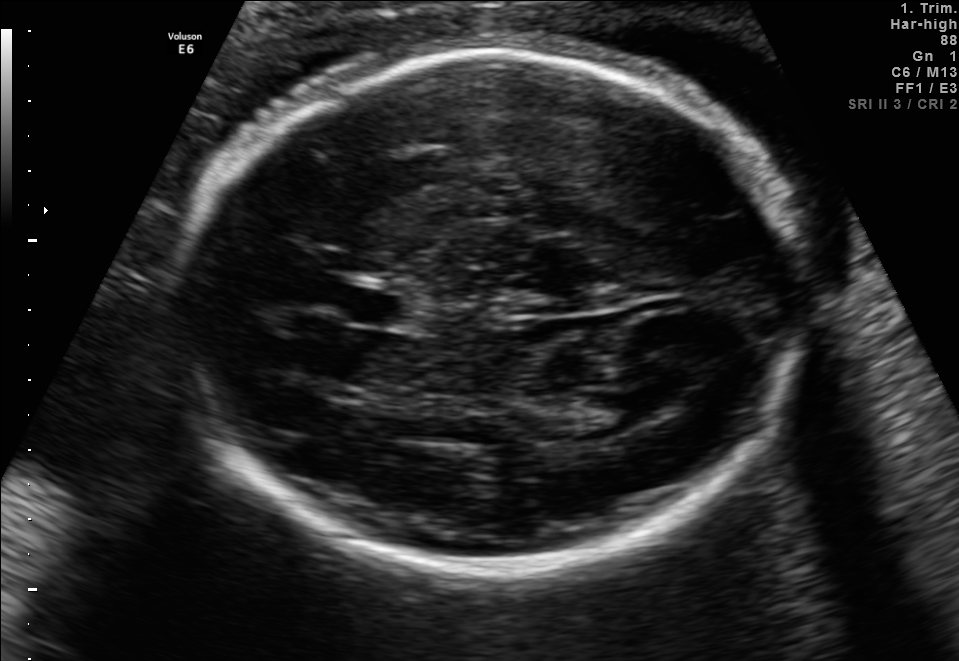
Fetal brain, trans-thalamic plane. Locate the lateral ventricle.

Lateral ventricle: [570,387,655,438]